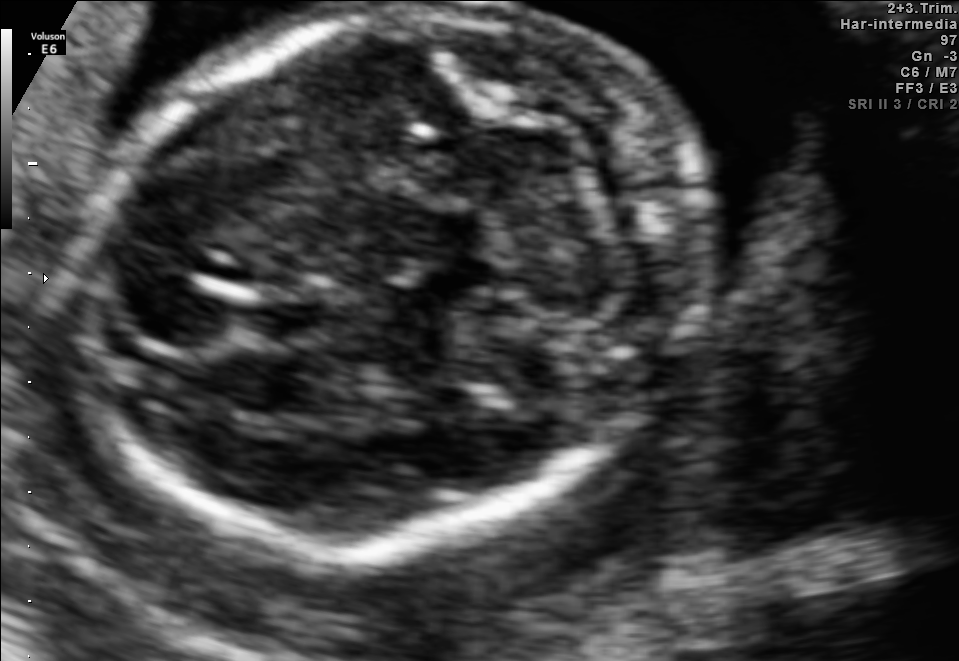
In this fetal brain, trans-cerebellum plane, give the bounding box of the fetal head.

[83,6,700,543]